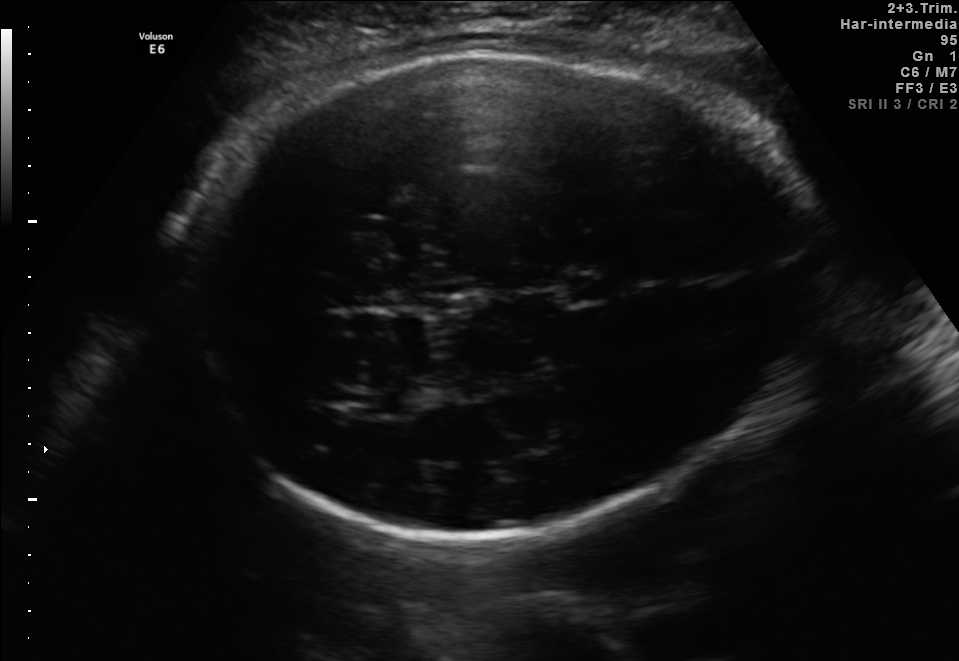
Fetal brain, trans-thalamic plane. Locate the fetal head.

Head: [179,54,804,545]